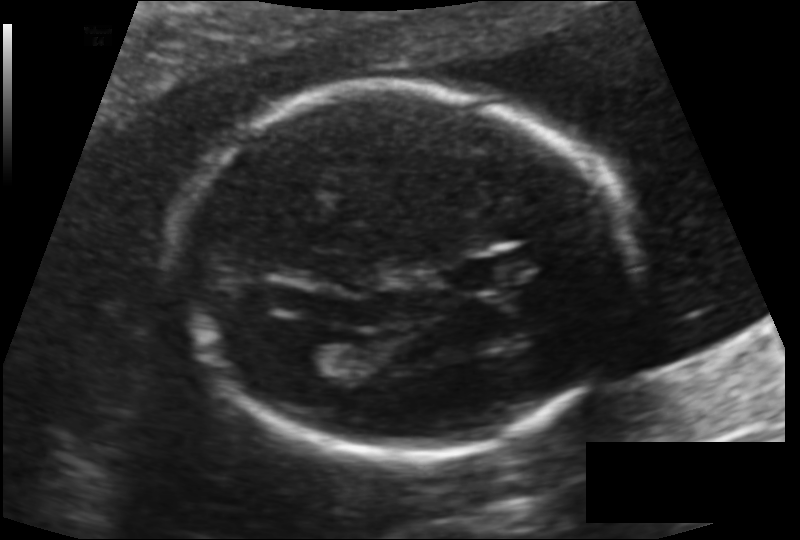
Fetal head ultrasound. Image width: 104.6 mm. Where is the lateral ventricle?

Lateral ventricle bounding box: [298,343,359,379]